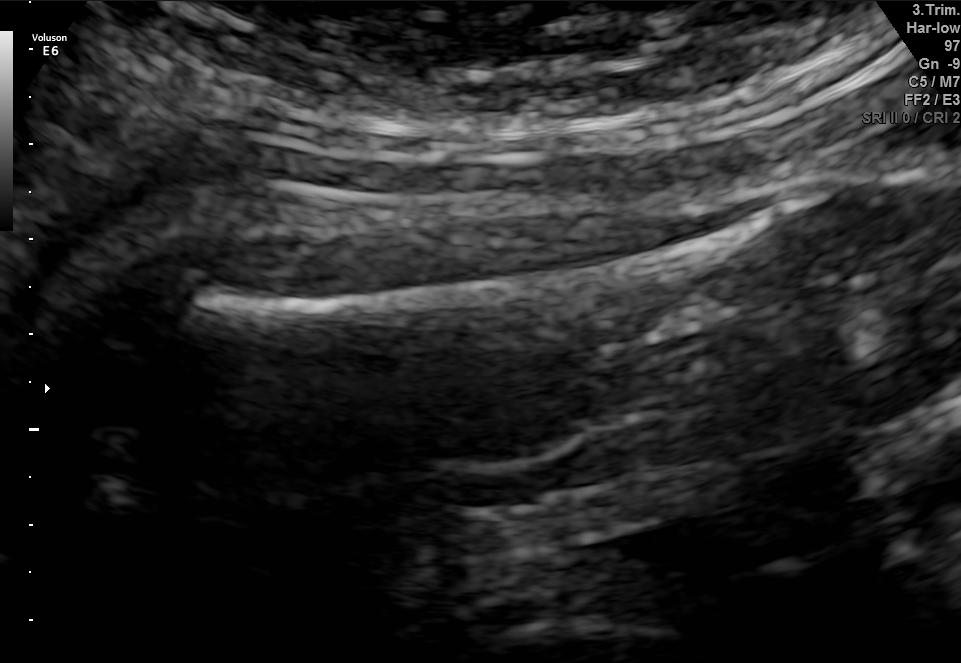
Classify this ultrasound image as one of these — fetal abdomen, fetal brain, fetal femur, fetal thorax, maternal cervix, or other. If it's fetal brain and one of the three standard brain planes (trans-thalamic, trans-cerebellum, trans-ventricular), name which.

Fetal femur